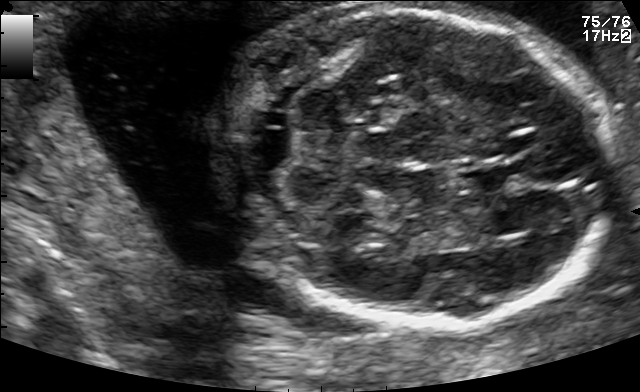
Fetal brain, trans-cerebellum plane. Locate the fetal head and, if visible, the cavum septum pellucidum (CSP) and lateral ventricle (LV). Give bounding boxes as [x1,y1,x2,y2].

Head: [219,5,617,328]